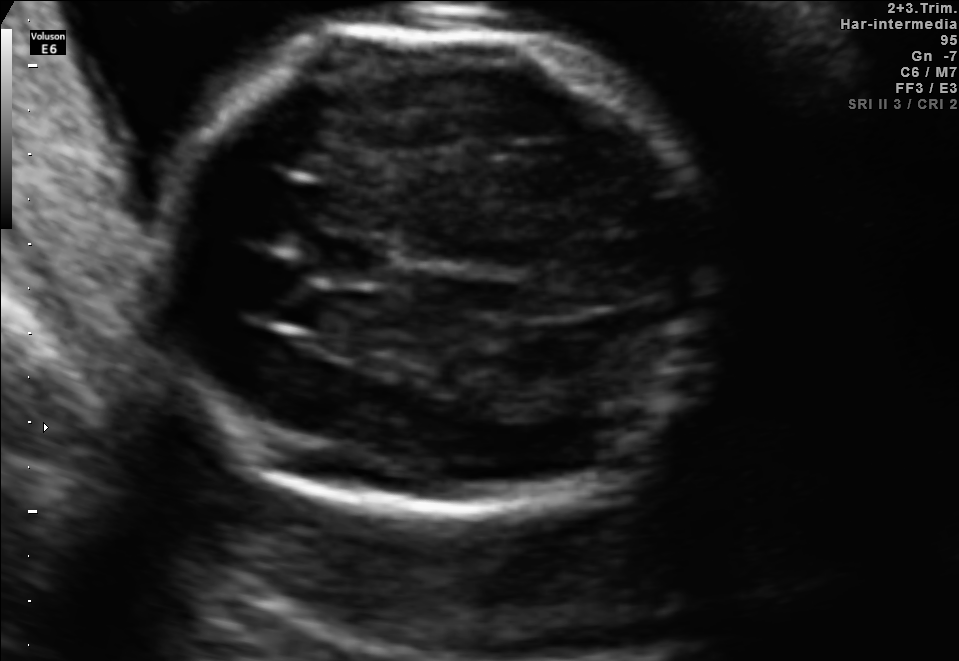
Fetal brain, trans-thalamic plane. Locate the fetal head and, if visible, the cavum septum pellucidum (CSP) and lateral ventricle (LV). Give bounding boxes as [x1,y1,x2,y2].

Head: [143,26,710,519]
CSP: [312,235,388,282]